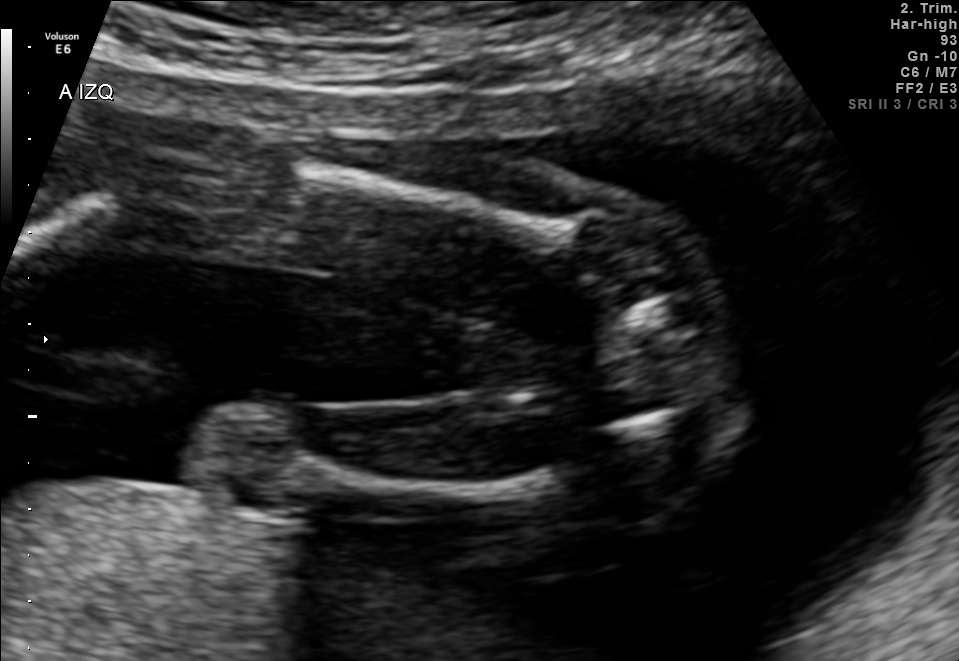
This is a 2D ultrasound frame. Does it show fetal abdomen, fetal brain, fetal femur, fetal thorax, maternal cervix, or other? If it's fetal brain and one of the three standard brain planes (trans-thalamic, trans-cerebellum, trans-ventricular), name which.

Fetal femur